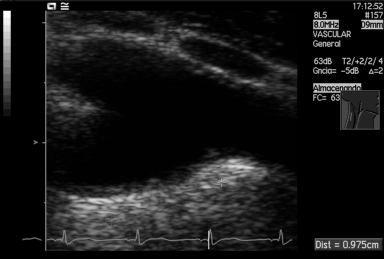
Classify this ultrasound image as one of these — fetal abdomen, fetal brain, fetal femur, fetal thorax, maternal cervix, or other. If it's fetal brain and one of the three standard brain planes (trans-thalamic, trans-cerebellum, trans-ventricular), name which.

Other